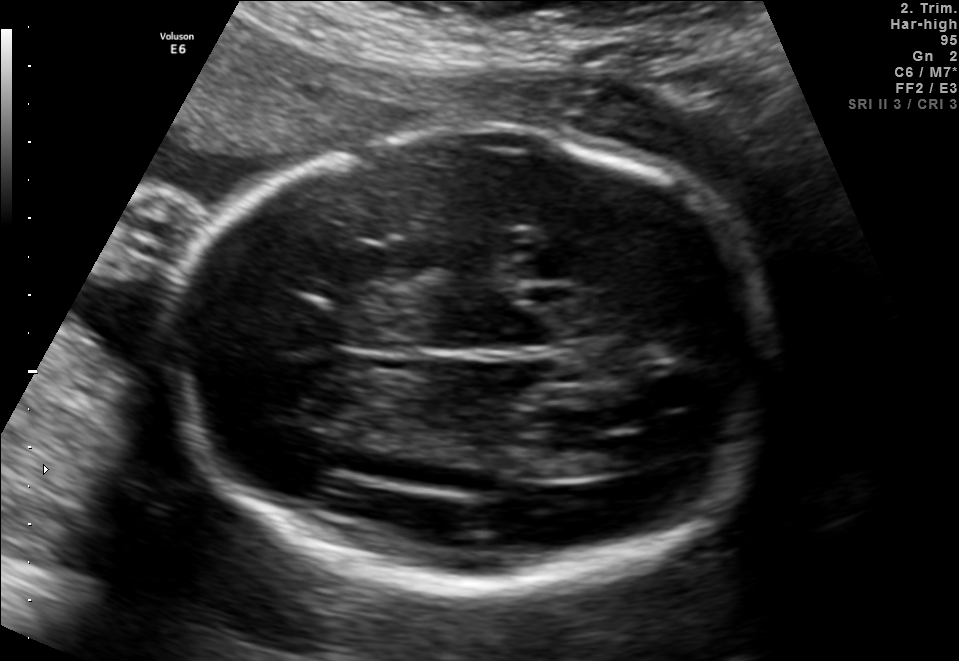
Classify this ultrasound image as one of these — fetal abdomen, fetal brain, fetal femur, fetal thorax, maternal cervix, or other. If it's fetal brain and one of the three standard brain planes (trans-thalamic, trans-cerebellum, trans-ventricular), name which.

Fetal brain (trans-thalamic plane)